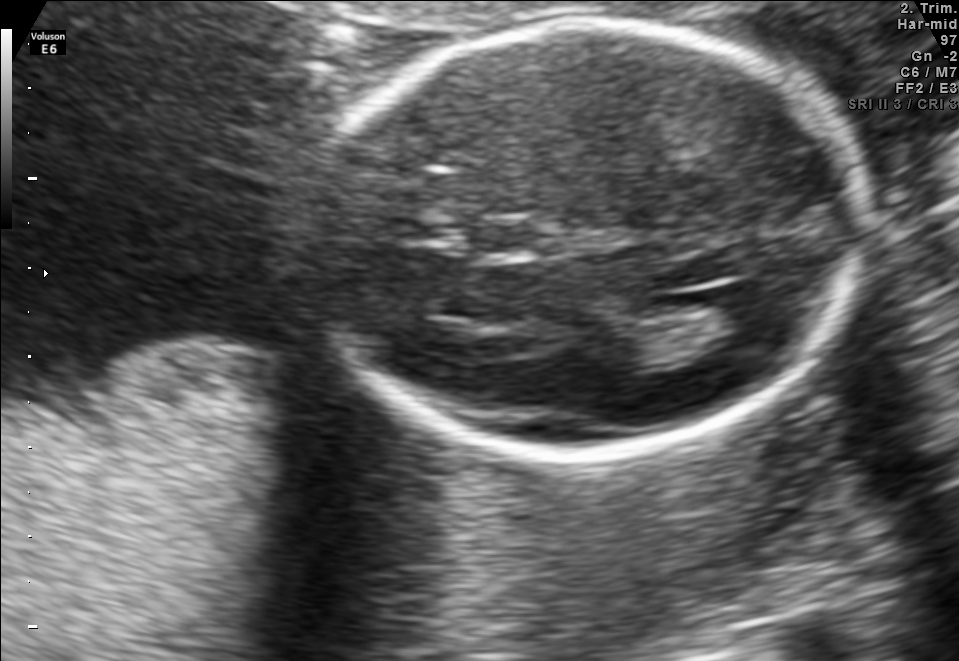
Fetal brain, trans-ventricular plane. Where is the cavum septum pellucidum?

CSP bounding box: [473,217,536,261]